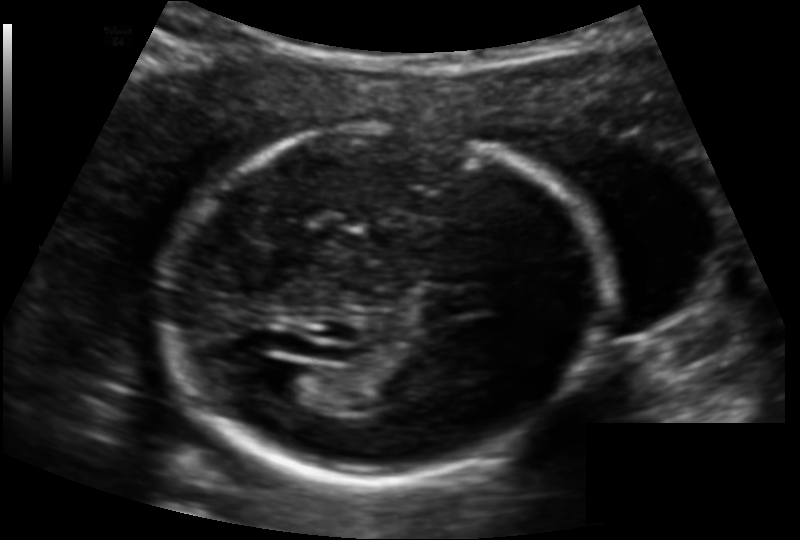
In this fetal head ultrasound, give the bounding box of the fetal head. Image width: 105.9 mm.

[154,127,607,480]